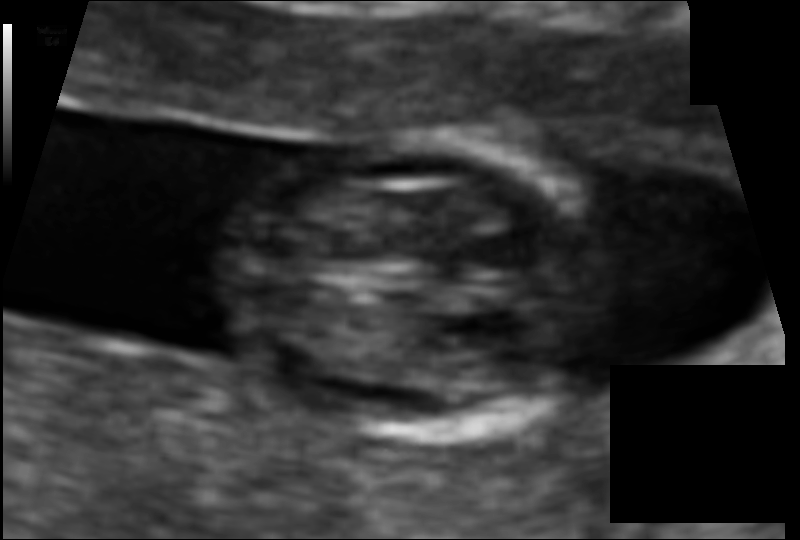
Fetal head ultrasound. Image width: 53.7 mm. Where is the fetal head?

Head bounding box: [228,138,606,441]